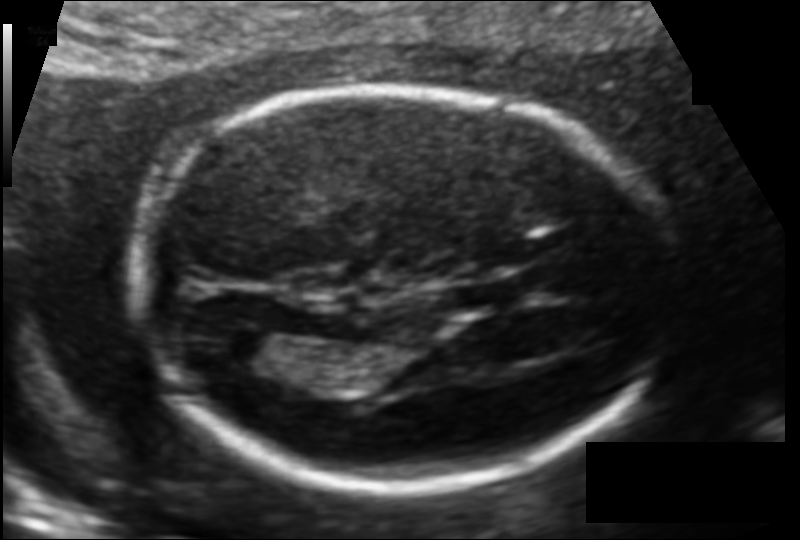
From this fetal ultrasound, estimate the head circumference (image width 87.0 mm).

Head circumference: 166.4 mm.